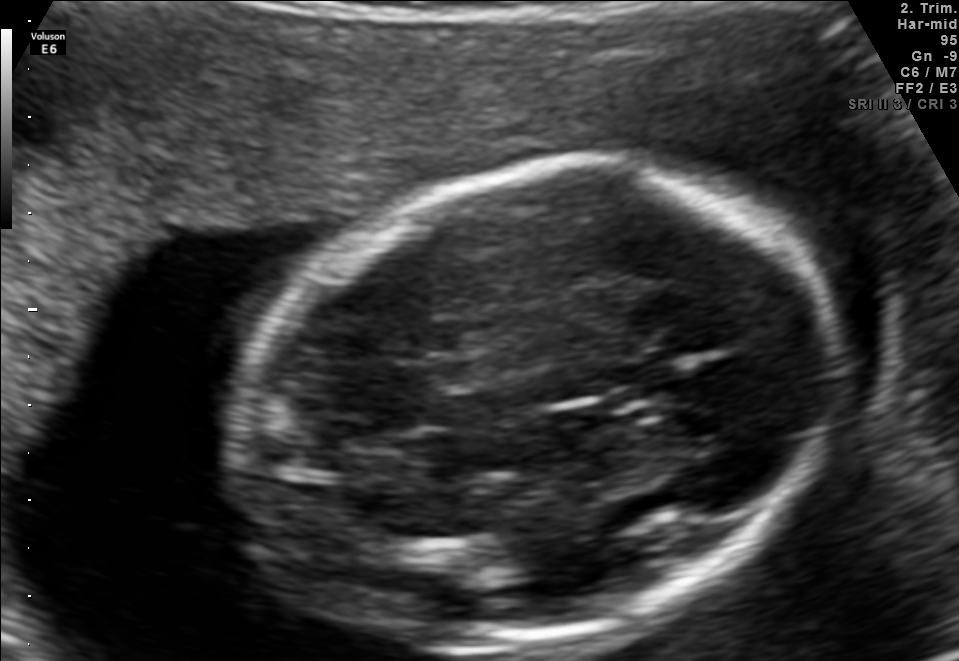
Classify this ultrasound image as one of these — fetal abdomen, fetal brain, fetal femur, fetal thorax, maternal cervix, or other. If it's fetal brain and one of the three standard brain planes (trans-thalamic, trans-cerebellum, trans-ventricular), name which.

Fetal brain (trans-thalamic plane)